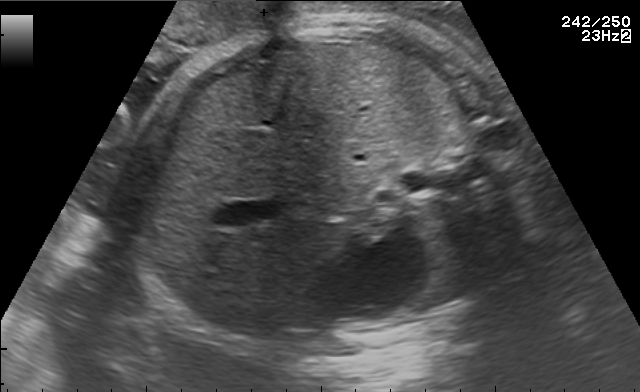
Classify this ultrasound image as one of these — fetal abdomen, fetal brain, fetal femur, fetal thorax, maternal cervix, or other. If it's fetal brain and one of the three standard brain planes (trans-thalamic, trans-cerebellum, trans-ventricular), name which.

Fetal abdomen